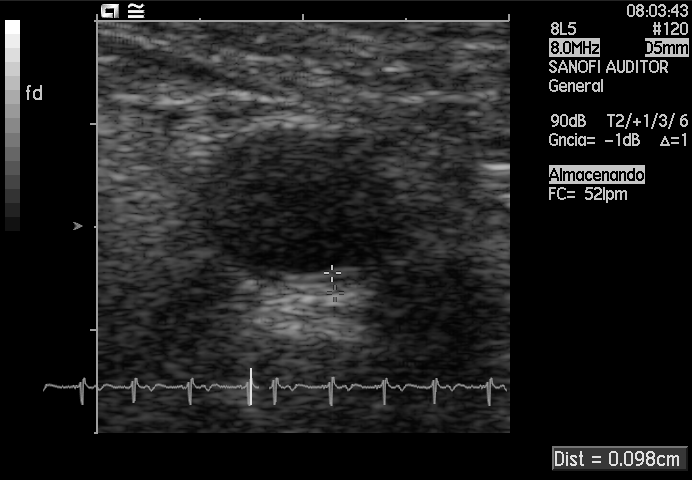
Which standard ultrasound plane is shown: fetal abdomen, fetal brain, fetal femur, fetal thorax, maternal cervix, or other? If it's fetal brain and one of the three standard brain planes (trans-thalamic, trans-cerebellum, trans-ventricular), name which.

Other